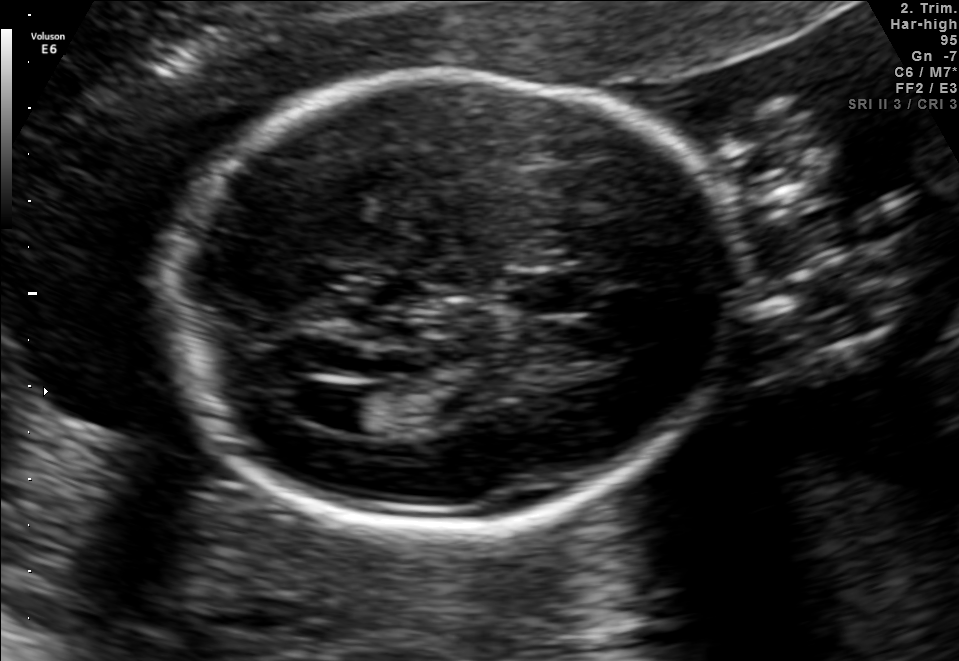
Fetal brain, trans-ventricular plane. Locate the cavum septum pellucidum.

CSP: [497,267,601,321]